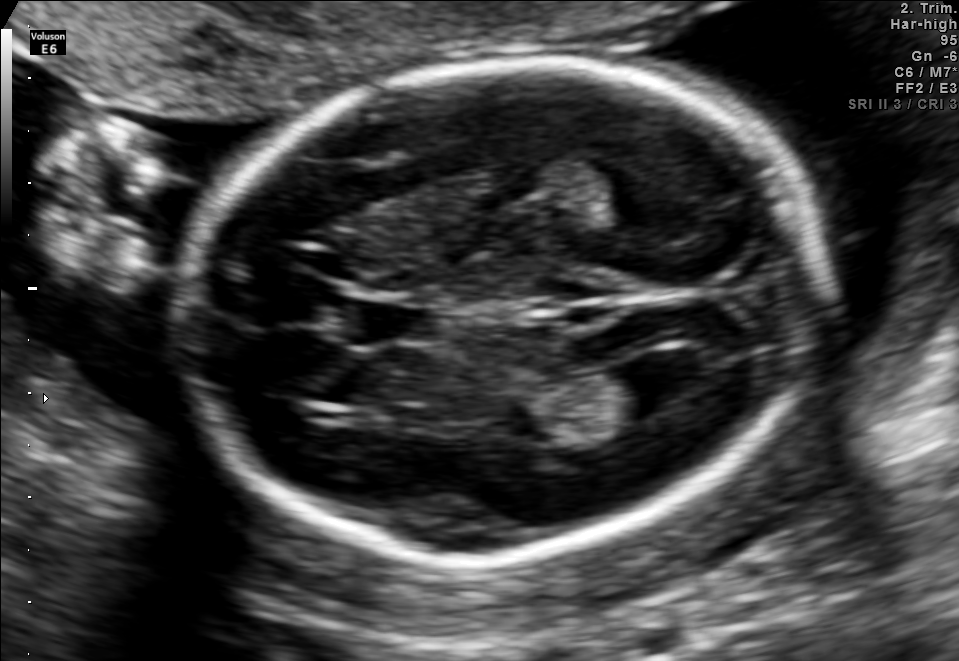
Fetal brain, trans-ventricular plane. Locate the lateral ventricle.

Lateral ventricle: [605,333,717,424]